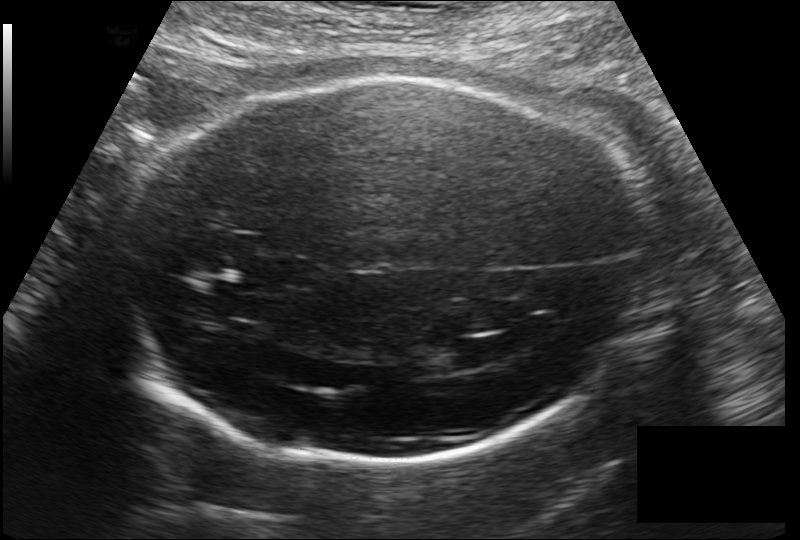
In this fetal head ultrasound, give bounding boxes for the head outline, cavum septum pellucidum (CSP), and lateral ventricle (LV), where visible. Image width: 142.0 mm.

Head: [123,78,653,464]